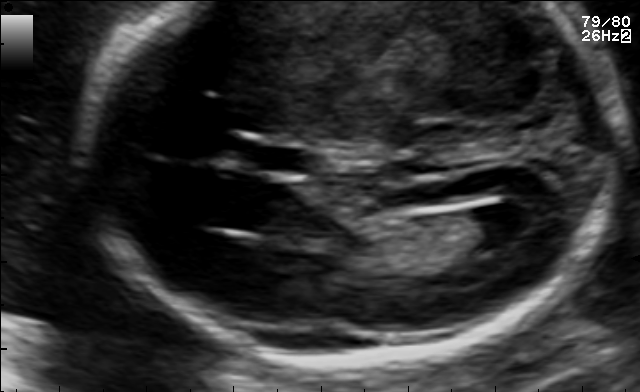
Fetal brain, trans-ventricular plane. Locate the cavum septum pellucidum.

CSP: [251,144,311,174]